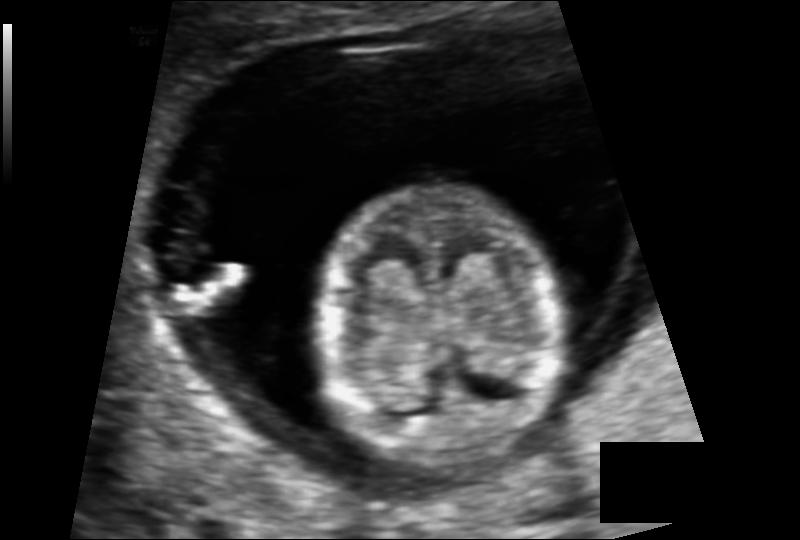
Fetal head ultrasound. Image width: 71.8 mm. Where is the fetal head?

Head bounding box: [315,185,560,470]